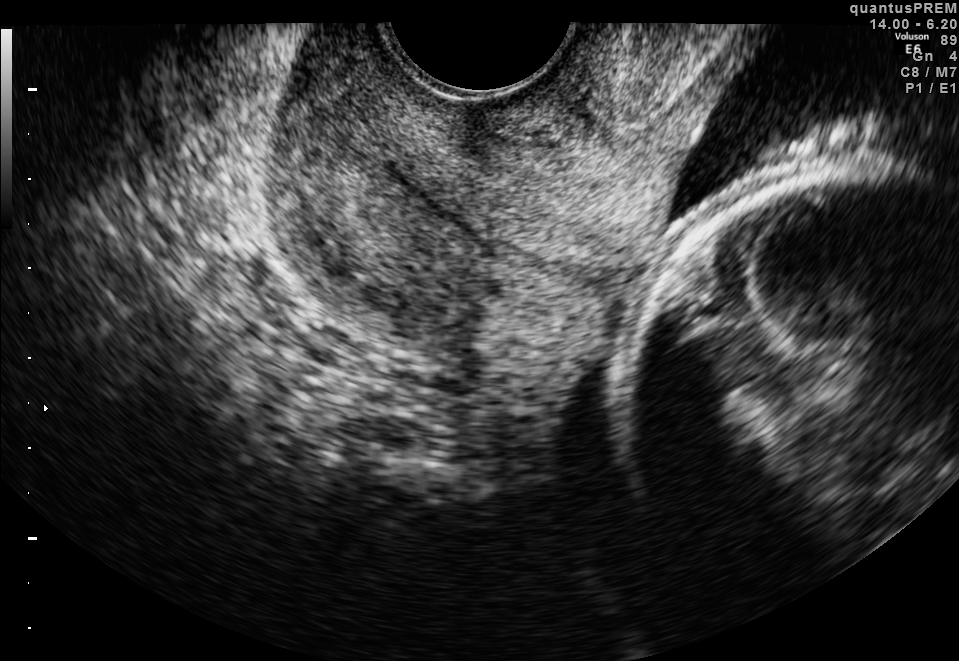
Which standard ultrasound plane is shown: fetal abdomen, fetal brain, fetal femur, fetal thorax, maternal cervix, or other? If it's fetal brain and one of the three standard brain planes (trans-thalamic, trans-cerebellum, trans-ventricular), name which.

Maternal cervix